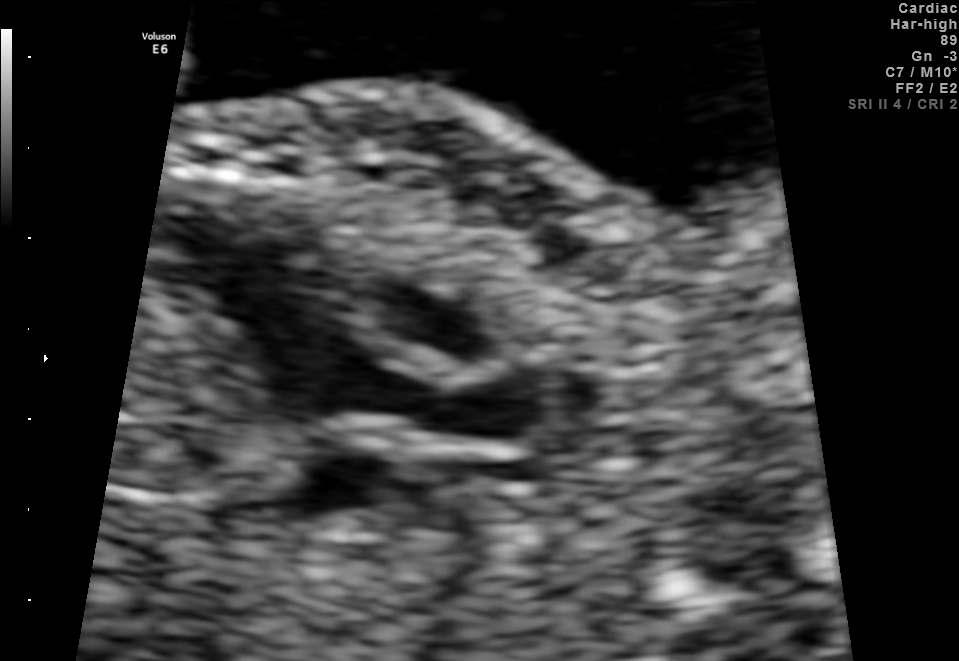
Which standard ultrasound plane is shown: fetal abdomen, fetal brain, fetal femur, fetal thorax, maternal cervix, or other? If it's fetal brain and one of the three standard brain planes (trans-thalamic, trans-cerebellum, trans-ventricular), name which.

Other